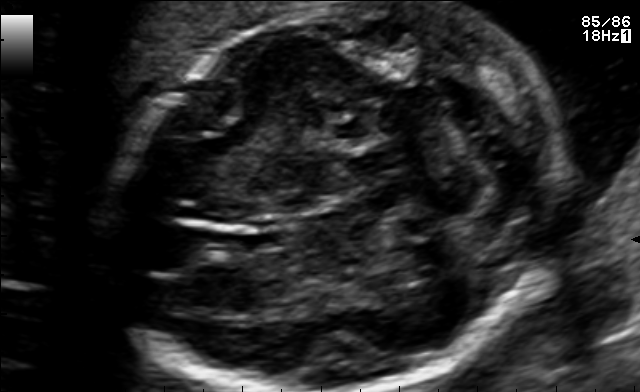
In this fetal brain, trans-cerebellum plane, give bounding boxes for the head outline, cavum septum pellucidum (CSP), and lateral ventricle (LV), where visible.

Head: [117,3,550,391]